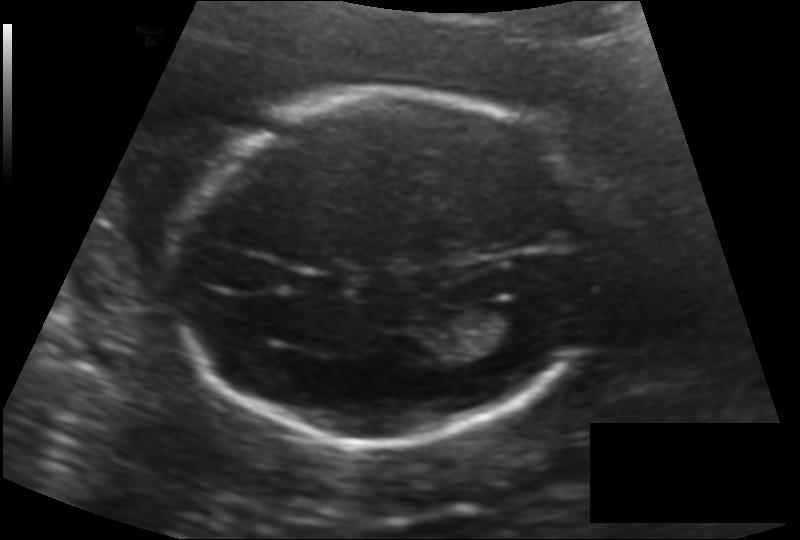
Fetal head ultrasound. Image width: 112.2 mm. Where is the lateral ventricle?

Lateral ventricle bounding box: [473,303,547,357]